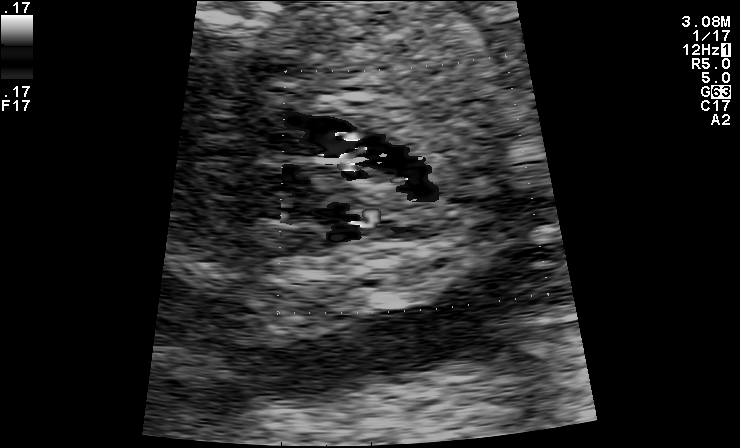
This is a 2D ultrasound frame. Does it show fetal abdomen, fetal brain, fetal femur, fetal thorax, maternal cervix, or other? If it's fetal brain and one of the three standard brain planes (trans-thalamic, trans-cerebellum, trans-ventricular), name which.

Other